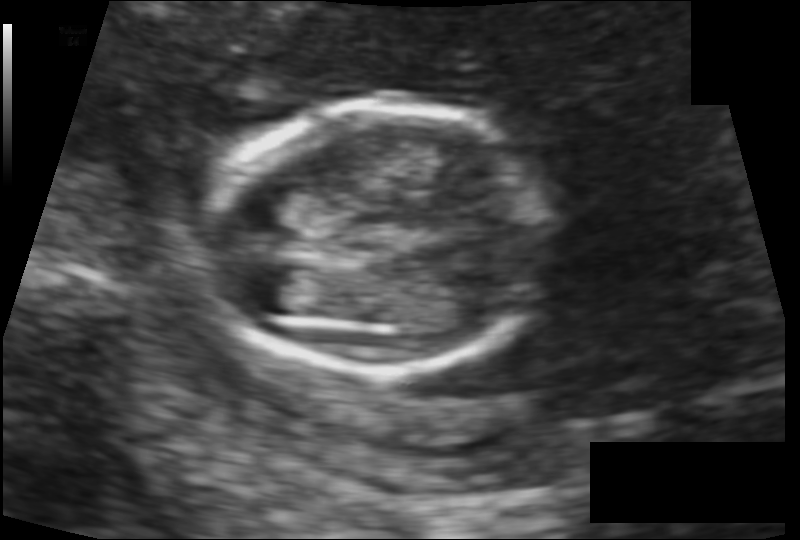
Fetal head ultrasound. Image width: 88.5 mm. Give [x1,y1,x2,y2] bounding boxes for each visible structure among: fetal head, CSP, LV.

Head: [203,106,547,373]